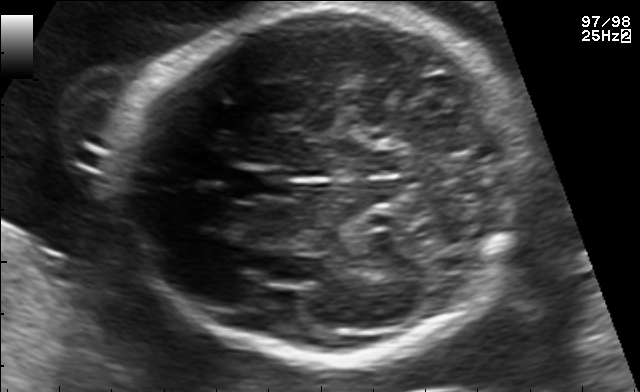
In this fetal brain, trans-thalamic plane, give the bounding box of the cavum septum pellucidum.

[228,171,289,197]